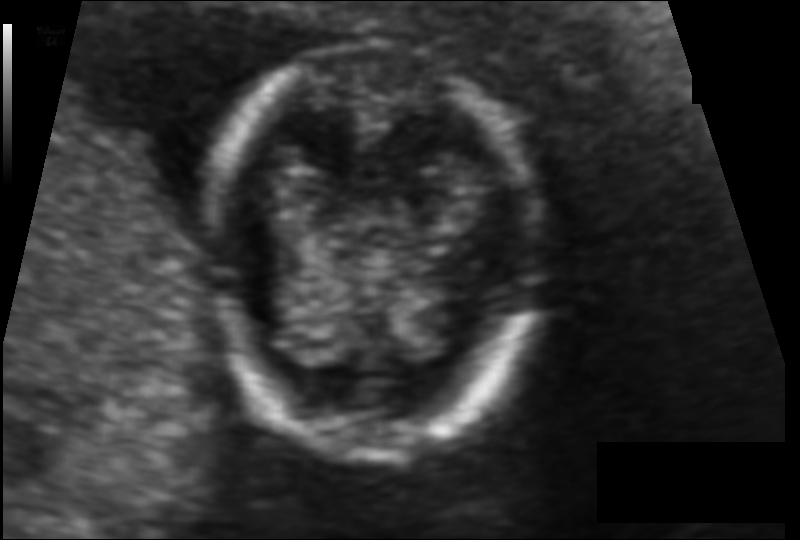
Measure the fetal head circumference shown in this ultrasound image. Image width: 63.9 mm.

Head circumference: 98.4 mm.